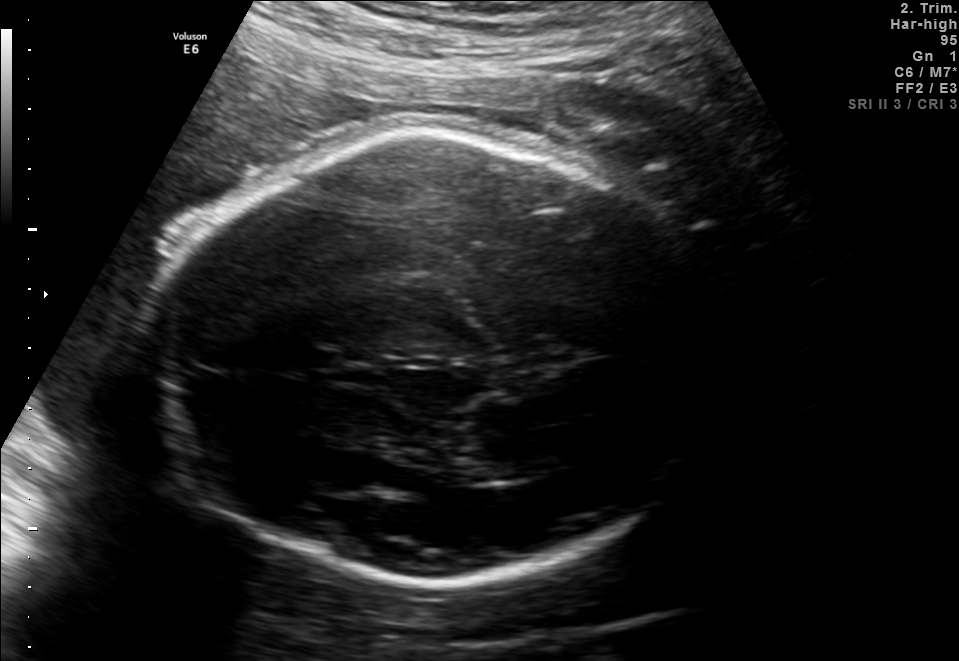
Fetal brain, trans-thalamic plane. Locate the fetal head.

Head: [141,127,714,578]